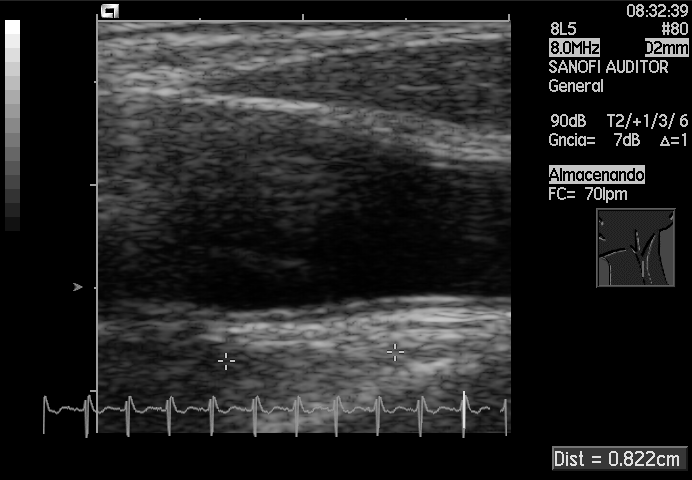
Identify the standard plane in this ultrasound image: fetal abdomen, fetal brain, fetal femur, fetal thorax, maternal cervix, or other. If it's fetal brain and one of the three standard brain planes (trans-thalamic, trans-cerebellum, trans-ventricular), name which.

Other